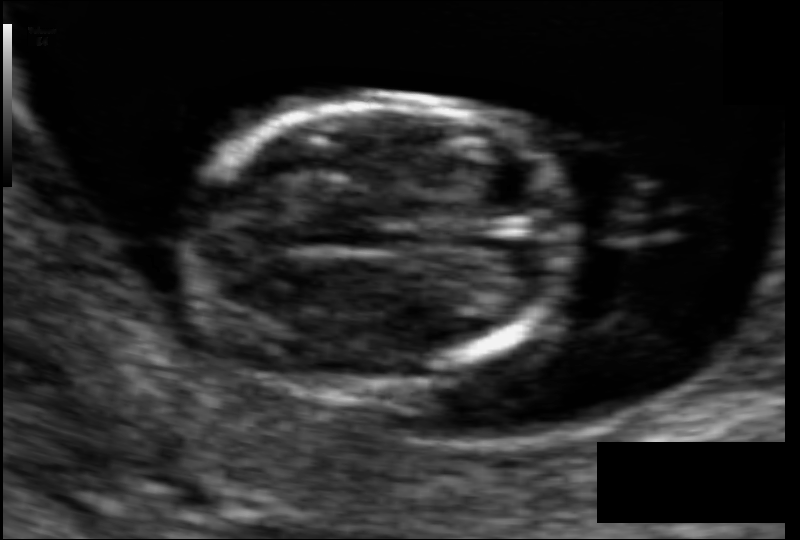
Fetal head ultrasound. Image width: 52.8 mm. Locate the fetal head.

Head: [188,100,574,383]